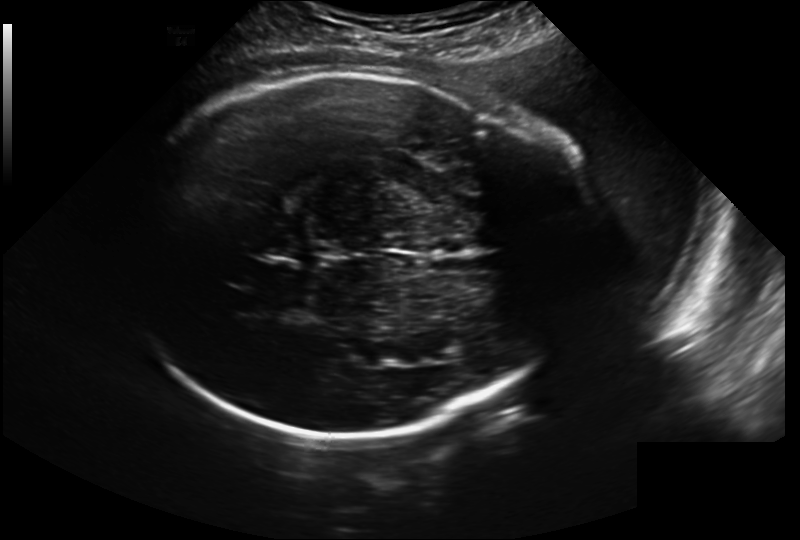
Estimate the fetal head circumference from this 2D ultrasound. Image width: 192.7 mm.

Head circumference: 328.0 mm.